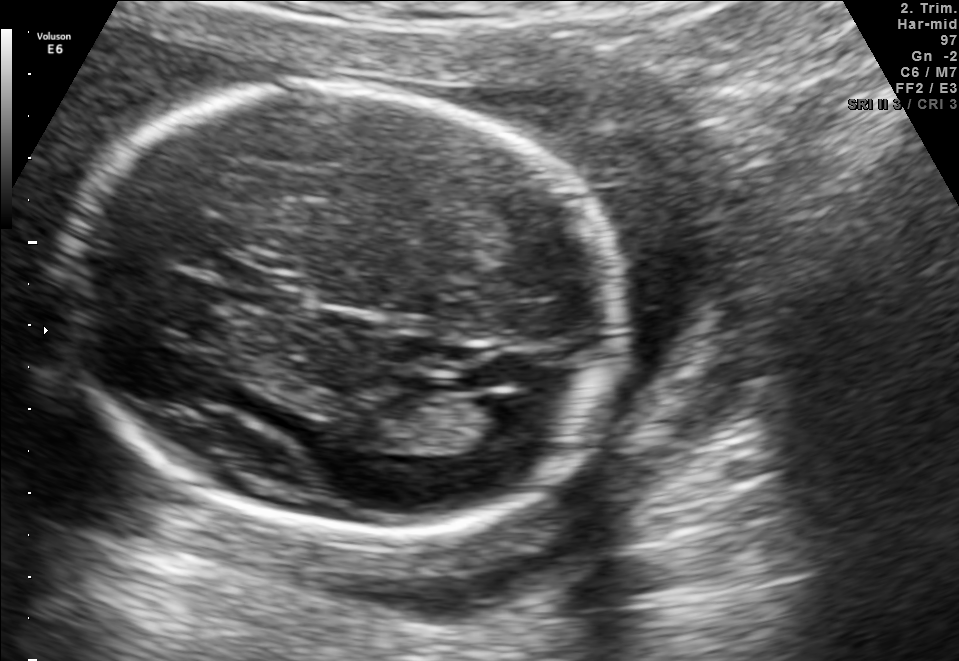
In this fetal brain, trans-ventricular plane, give the bounding box of the fetal head.

[50,75,633,540]